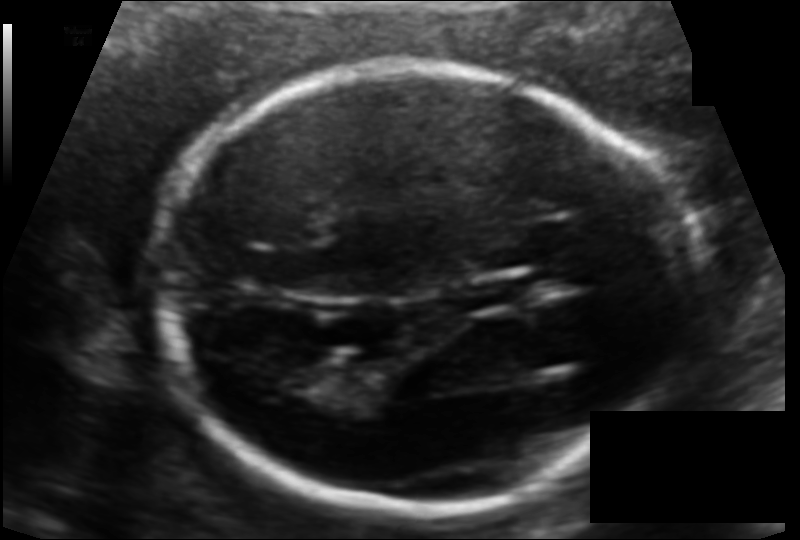
Fetal head ultrasound. Image width: 85.9 mm. Where is the fetal head?

Head bounding box: [159,60,686,508]